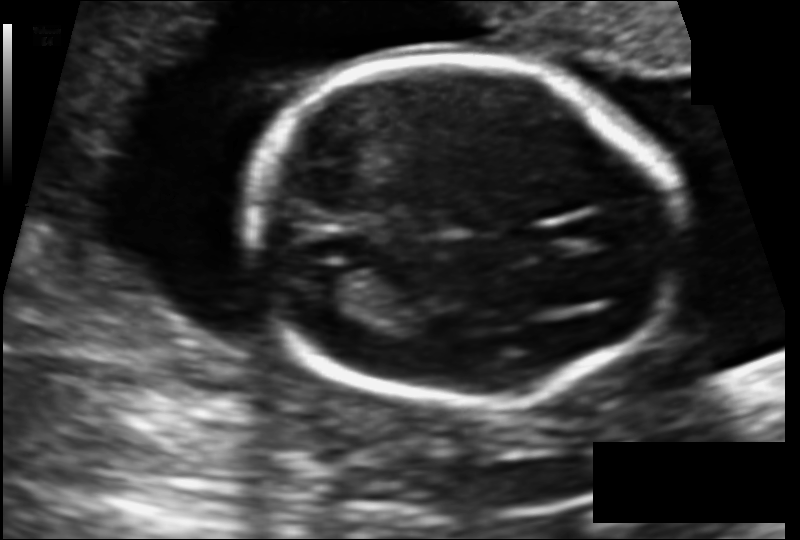
Fetal head ultrasound. Image width: 96.7 mm. Locate the lateral ventricle.

Lateral ventricle: [315,266,382,304]